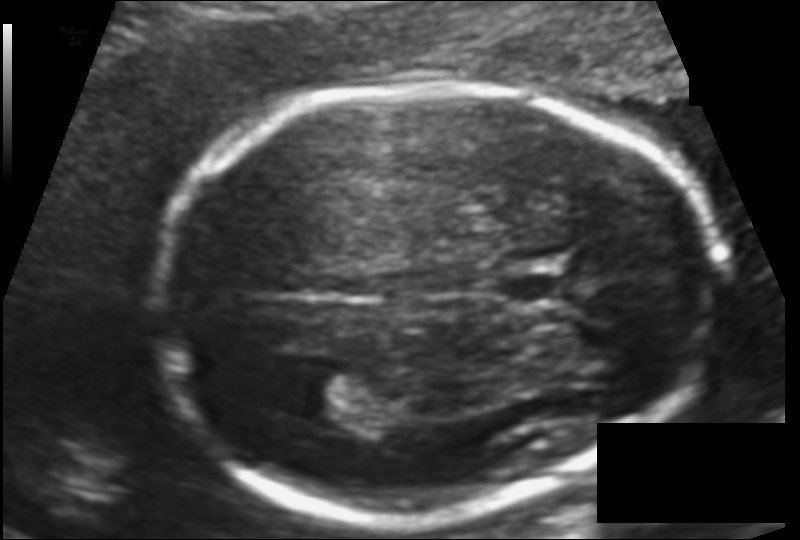
Fetal head ultrasound. Image width: 87.8 mm. Locate the fetal head and, if visible, the cavum septum pellucidum (CSP) and lateral ventricle (LV). Give bounding boxes as [x1,y1,x2,y2].

Head: [152,84,717,521]
CSP: [501,269,574,307]
Lateral ventricle: [282,365,367,423]